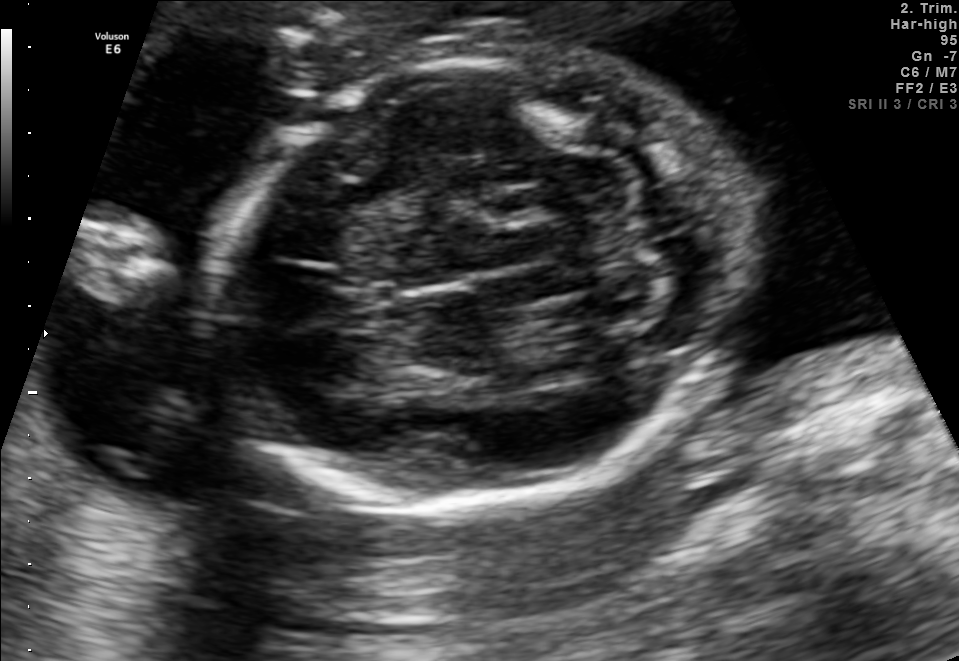
Fetal brain, trans-cerebellum plane. Give [x1,y1,x2,y2] bounding boxes for each visible structure among: fetal head, CSP, LV.

Head: [215,54,740,511]